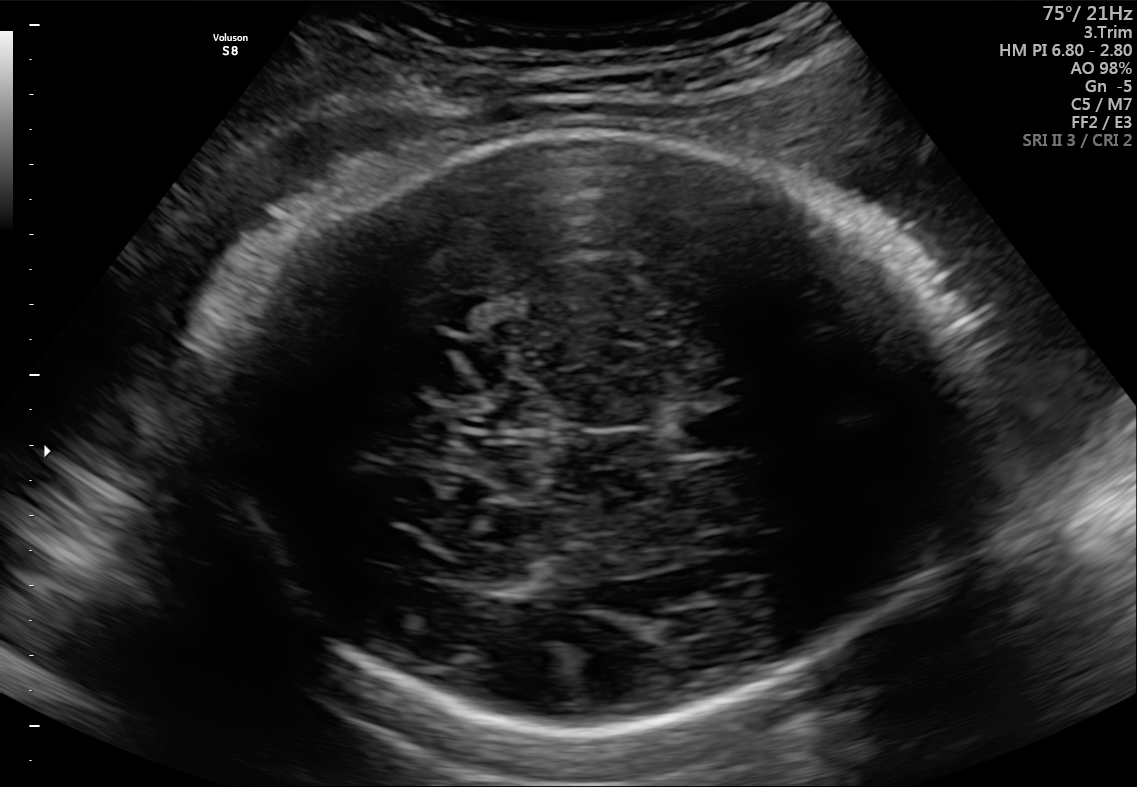
Fetal brain, trans-thalamic plane. Where is the cavum septum pellucidum?

CSP bounding box: [671,404,752,454]